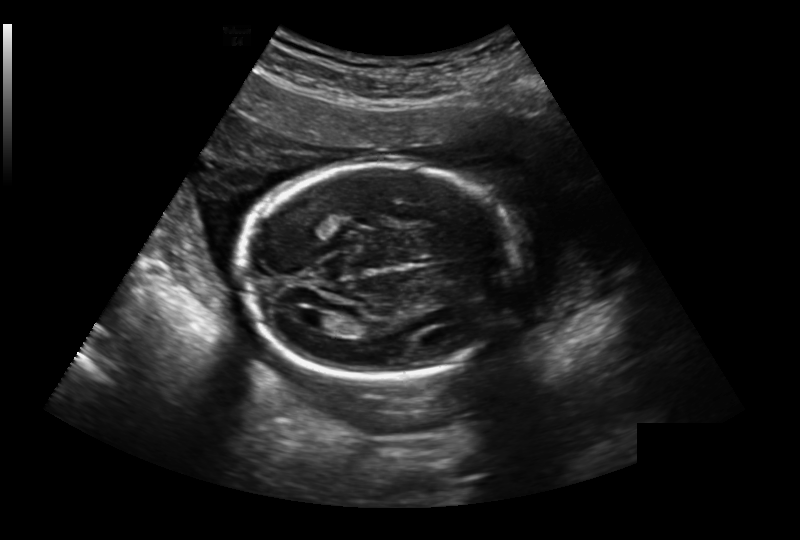
In this fetal head ultrasound, give bounding boxes for the head outline, cavum septum pellucidum (CSP), and lateral ventricle (LV), where visible. Image width: 188.5 mm.

Head: [240,163,520,378]
Lateral ventricle: [302,309,338,333]